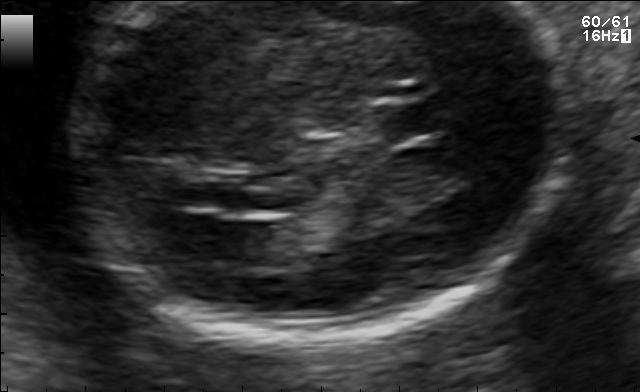
In this fetal brain, trans-ventricular plane, give the bounding box of the cavum septum pellucidum.

[379,94,458,144]